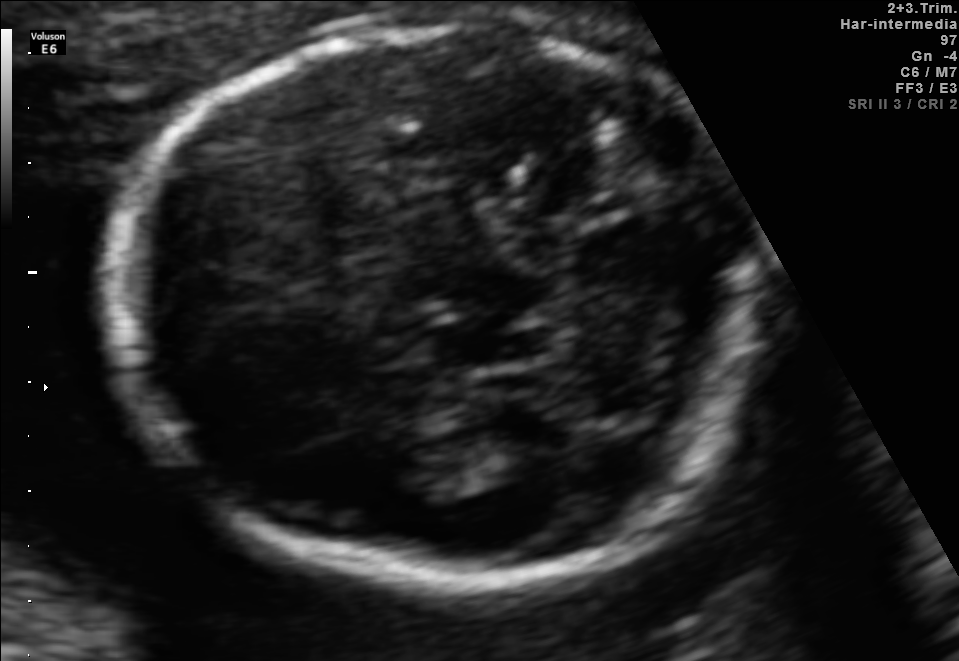
Fetal brain, trans-thalamic plane. Give [x1,y1,x2,y2] bounding boxes for each visible structure among: fetal head, CSP, LV.

Head: [110,18,763,583]